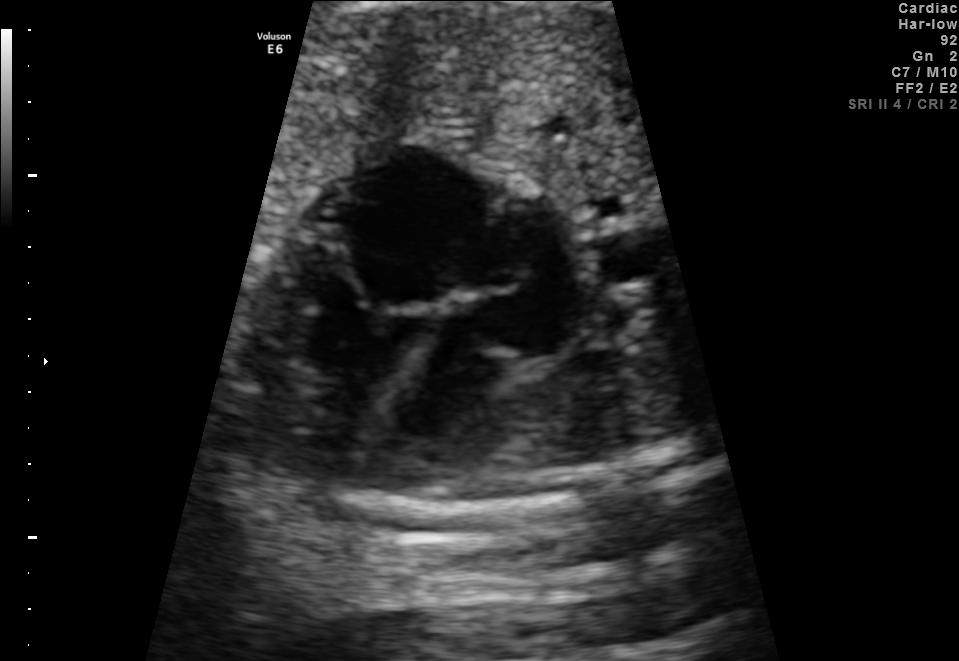
This is a 2D ultrasound frame. Does it show fetal abdomen, fetal brain, fetal femur, fetal thorax, maternal cervix, or other? If it's fetal brain and one of the three standard brain planes (trans-thalamic, trans-cerebellum, trans-ventricular), name which.

Fetal thorax